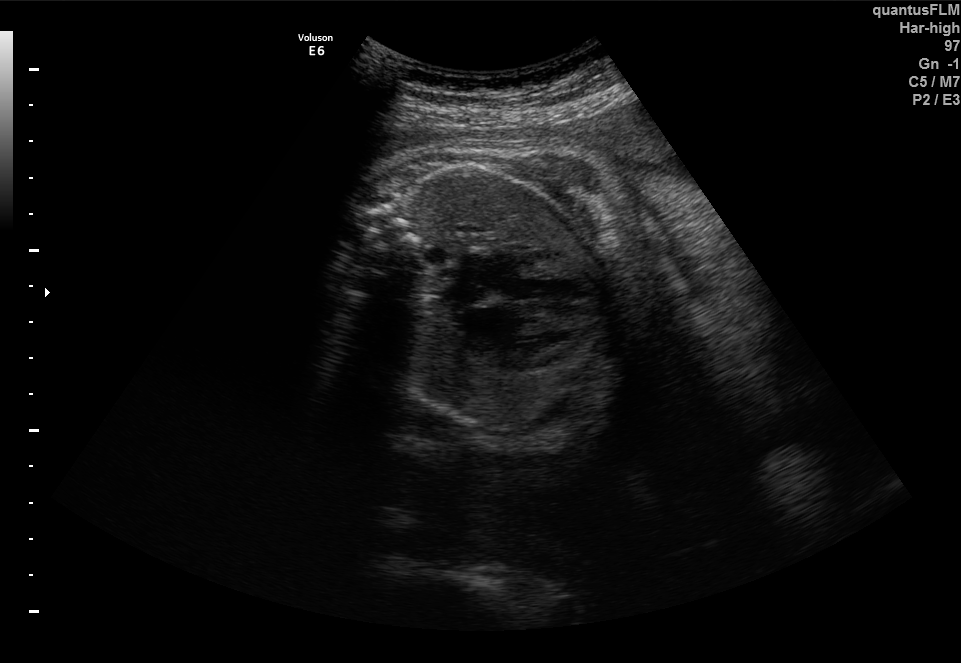
Classify this ultrasound image as one of these — fetal abdomen, fetal brain, fetal femur, fetal thorax, maternal cervix, or other. If it's fetal brain and one of the three standard brain planes (trans-thalamic, trans-cerebellum, trans-ventricular), name which.

Fetal thorax